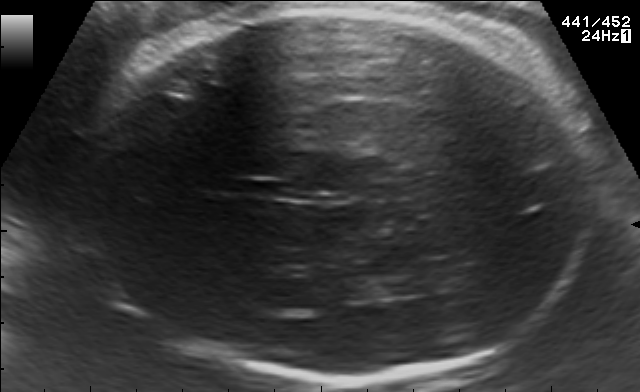
This is a 2D ultrasound frame. Does it show fetal abdomen, fetal brain, fetal femur, fetal thorax, maternal cervix, or other? If it's fetal brain and one of the three standard brain planes (trans-thalamic, trans-cerebellum, trans-ventricular), name which.

Fetal brain (trans-thalamic plane)